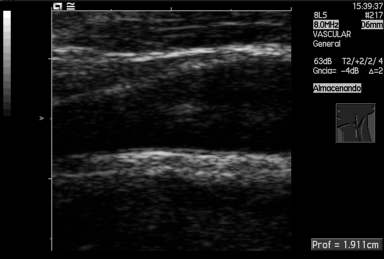
Identify the standard plane in this ultrasound image: fetal abdomen, fetal brain, fetal femur, fetal thorax, maternal cervix, or other. If it's fetal brain and one of the three standard brain planes (trans-thalamic, trans-cerebellum, trans-ventricular), name which.

Other